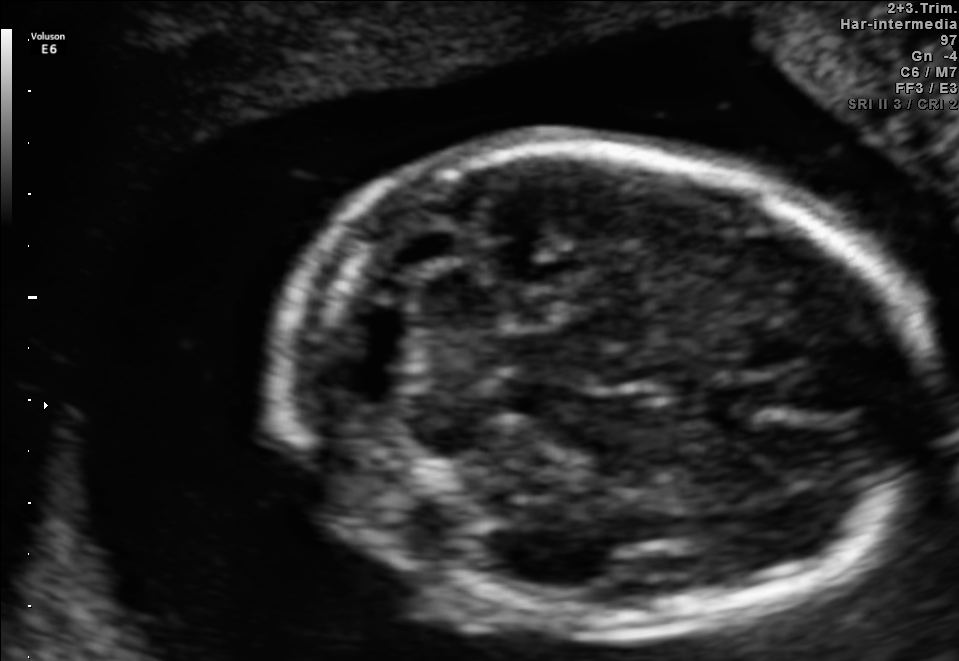
In this fetal brain, trans-cerebellum plane, give the bounding box of the cavum septum pellucidum.

[697,375,780,427]